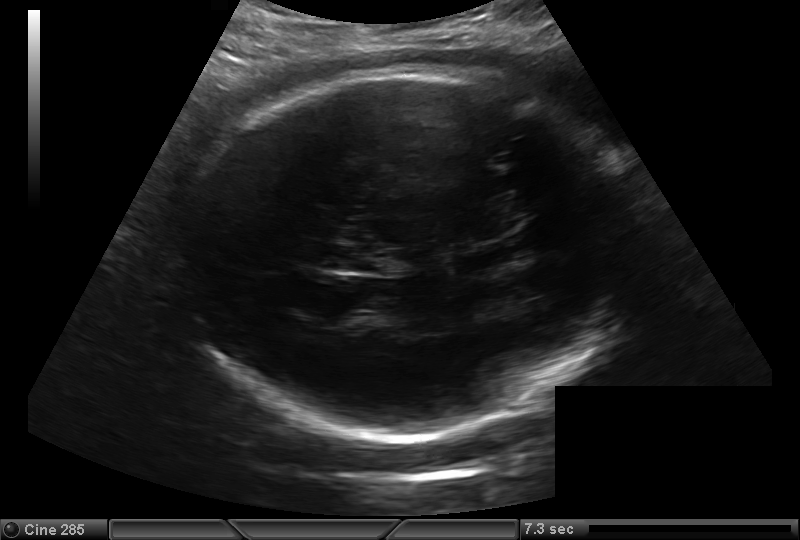
From this fetal ultrasound, estimate the head circumference (image width 173.2 mm).

Head circumference: 288.9 mm.